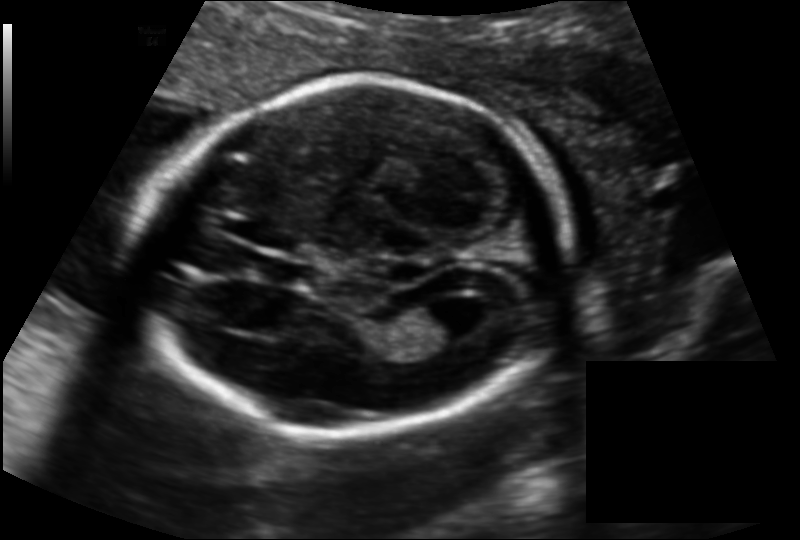
In this fetal head ultrasound, give bounding boxes for the head outline, cavum septum pellucidum (CSP), and lateral ventricle (LV), where visible. Image width: 107.9 mm.

Head: [138,80,569,434]
CSP: [257,252,312,290]
Lateral ventricle: [406,280,490,355]